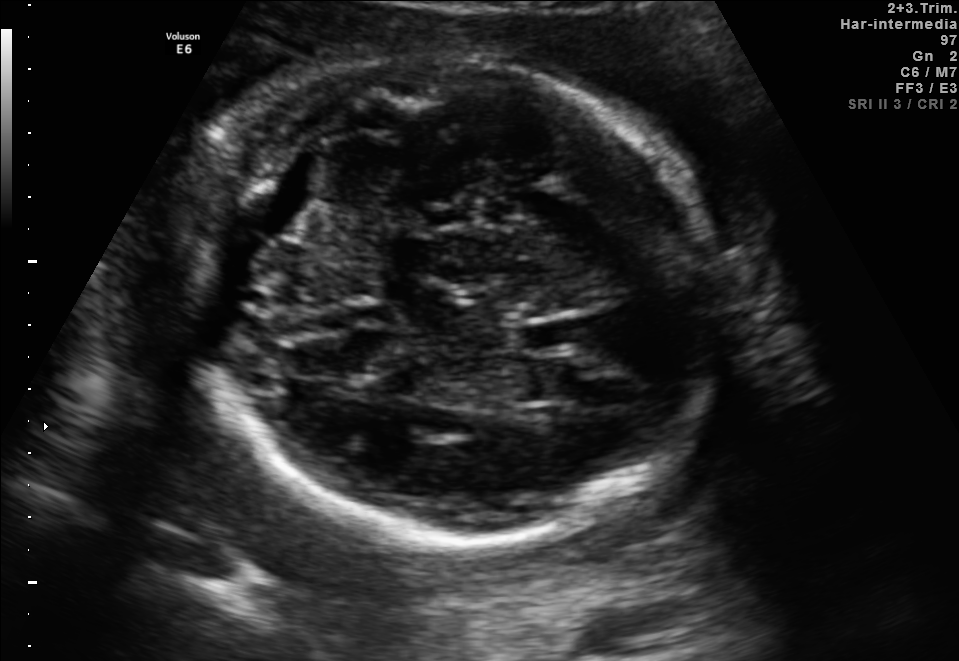
In this fetal brain, trans-thalamic plane, give the bounding box of the fetal head.

[162,56,727,537]